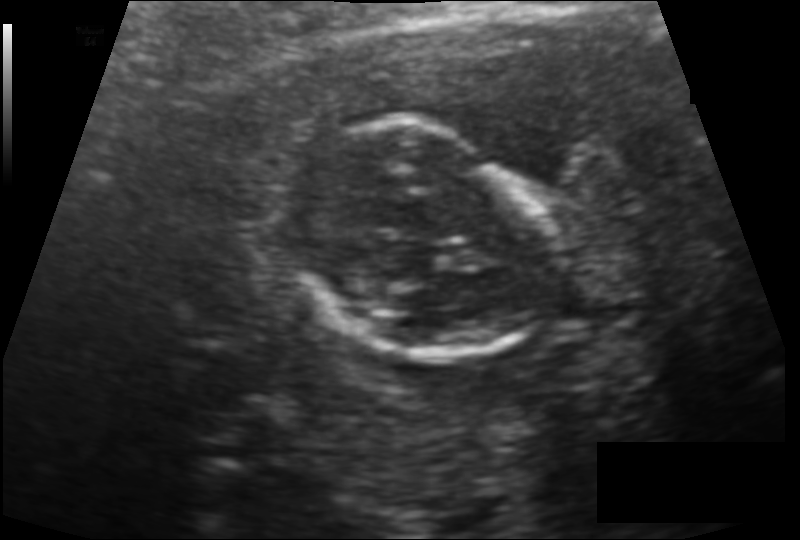
Measure the fetal head circumference shown in this ultrasound image. Image width: 91.6 mm.

Head circumference: 97.2 mm.